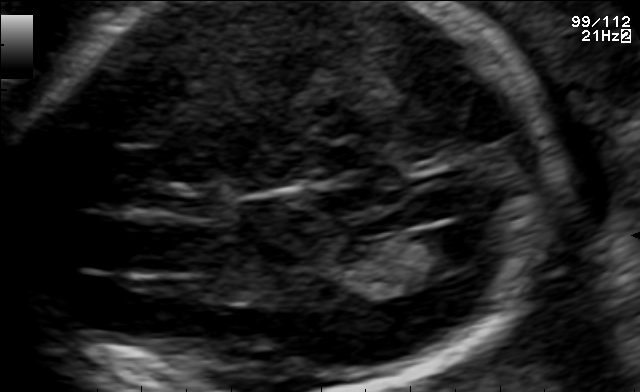
Fetal brain, trans-ventricular plane. Locate the lateral ventricle.

Lateral ventricle: [413,212,508,278]